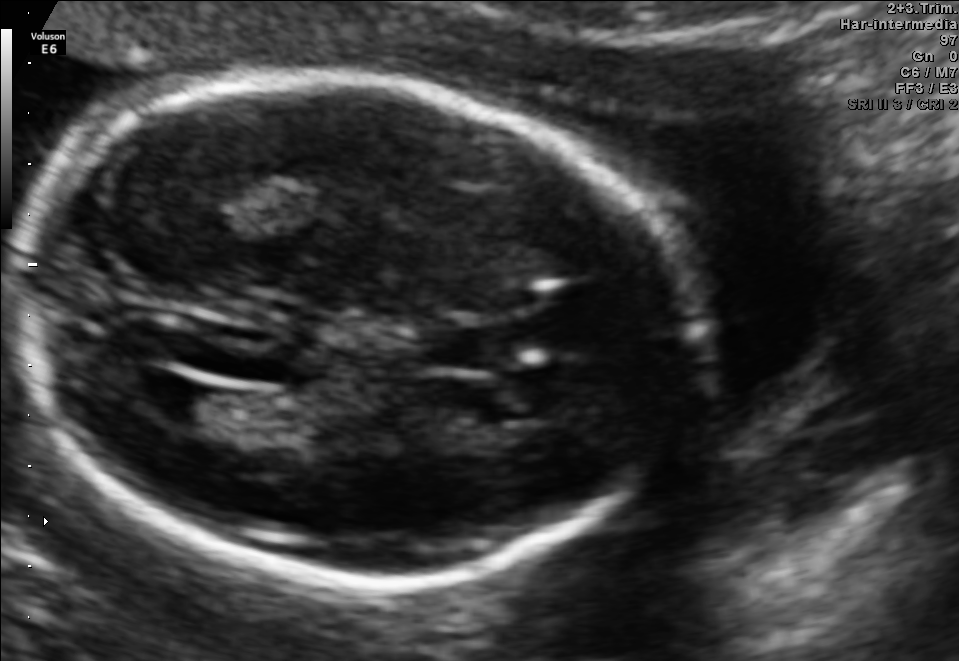
Fetal brain, trans-ventricular plane. Where is the fetal head?

Head bounding box: [10,65,719,596]